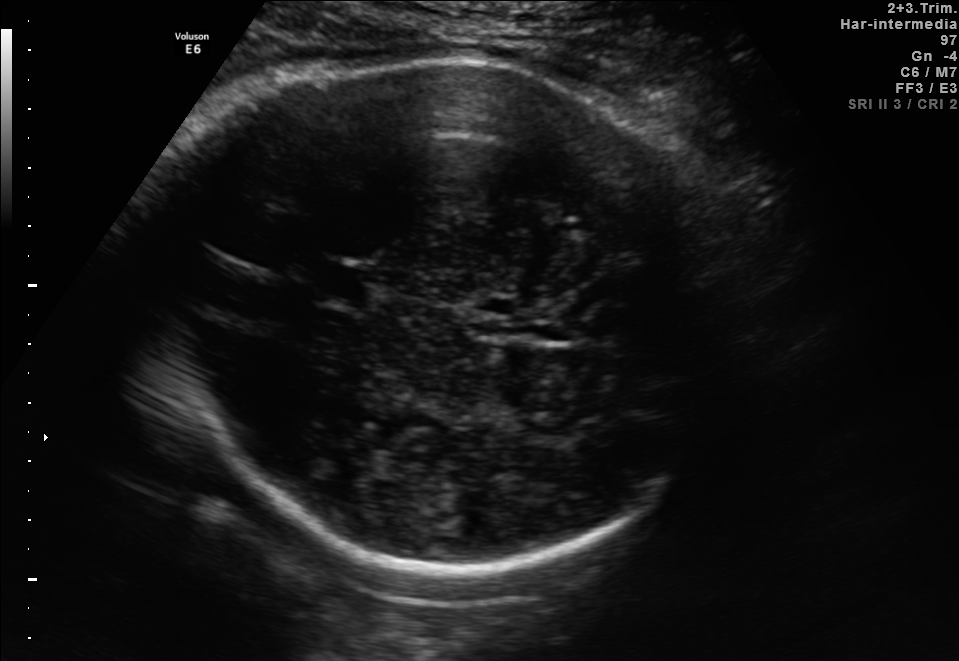
Fetal brain, trans-thalamic plane. Where is the fetal head?

Head bounding box: [126,56,733,573]